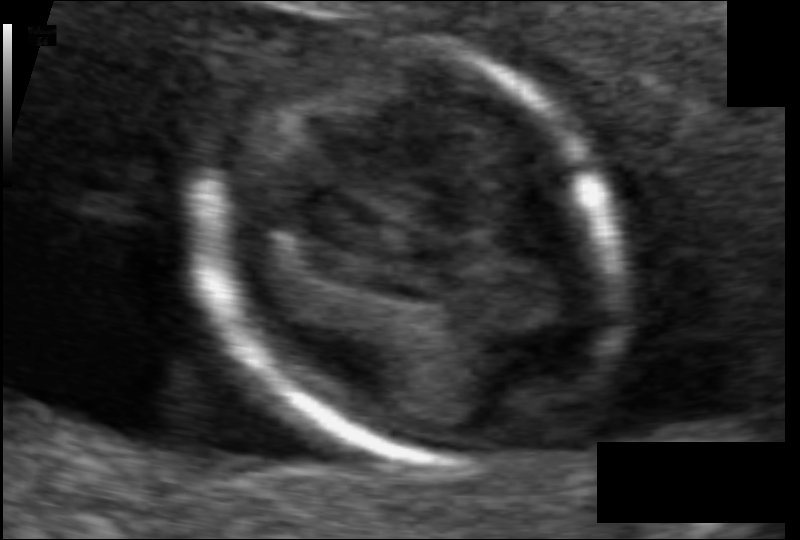
In this fetal head ultrasound, give the bounding box of the fetal head. Image width: 48.9 mm.

[215,36,620,465]